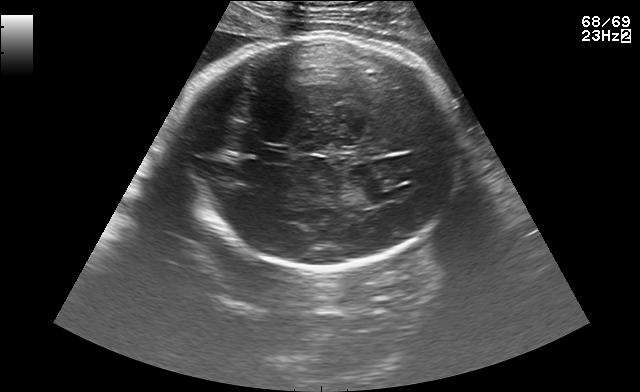
In this fetal brain, trans-thalamic plane, give the bounding box of the cavum septum pellucidum.

[262,150,290,164]